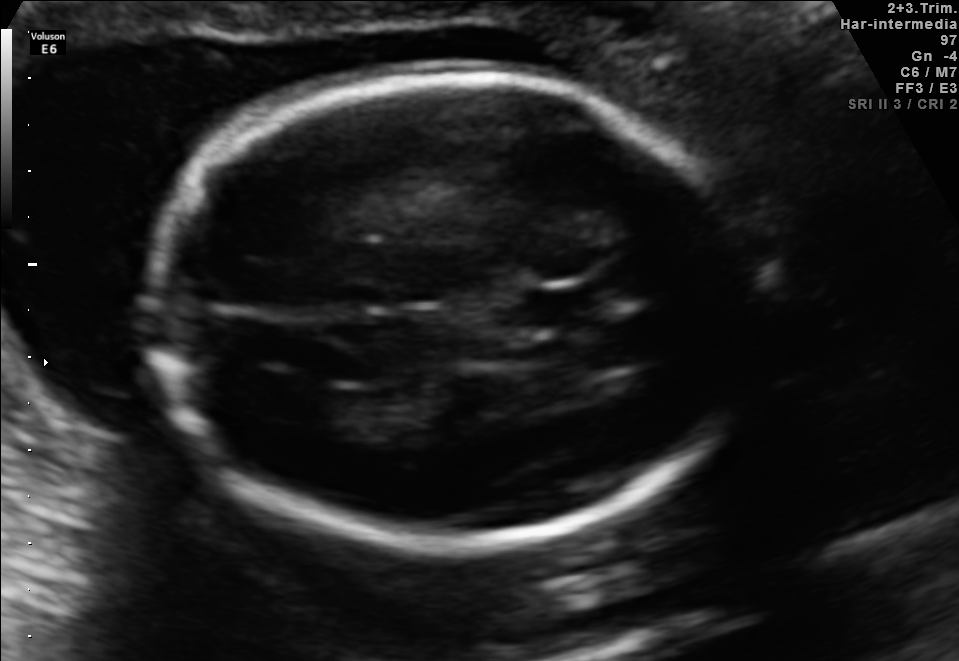
Fetal brain, trans-ventricular plane. Locate the fetal head and, if visible, the cavum septum pellucidum (CSP) and lateral ventricle (LV). Give bounding boxes as [x1,y1,x2,y2].

Head: [135,68,776,553]
CSP: [517,291,601,329]
Lateral ventricle: [270,377,345,434]